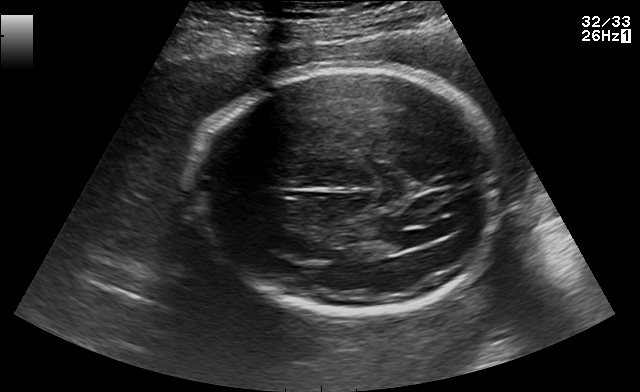
In this fetal brain, trans-ventricular plane, give bounding boxes for the head outline, cavum septum pellucidum (CSP), and lateral ventricle (LV), where visible.

Head: [191,63,507,320]
Lateral ventricle: [382,217,440,255]